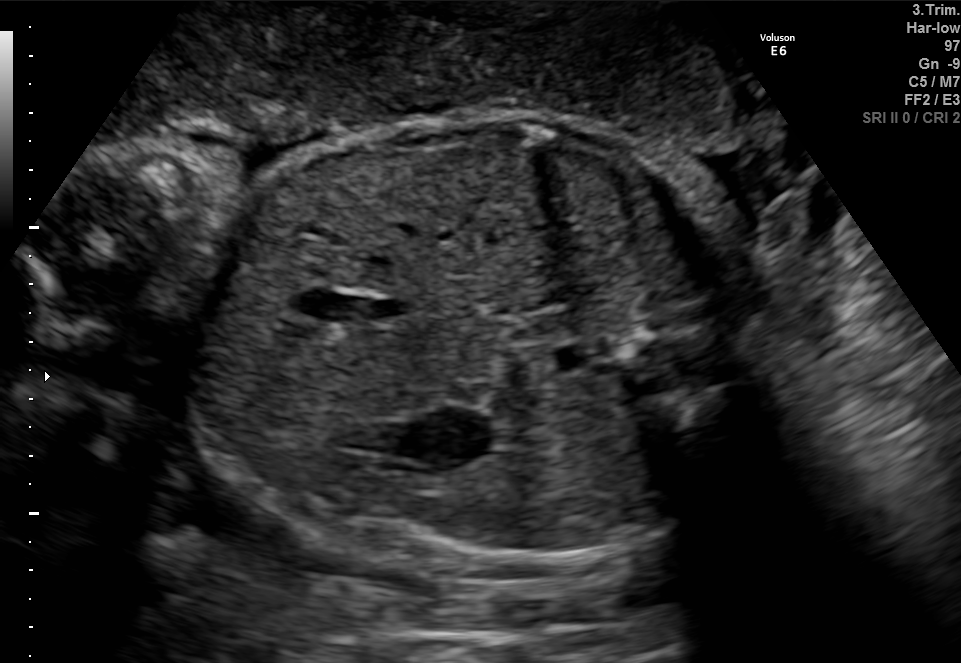
Identify the standard plane in this ultrasound image: fetal abdomen, fetal brain, fetal femur, fetal thorax, maternal cervix, or other. If it's fetal brain and one of the three standard brain planes (trans-thalamic, trans-cerebellum, trans-ventricular), name which.

Fetal abdomen